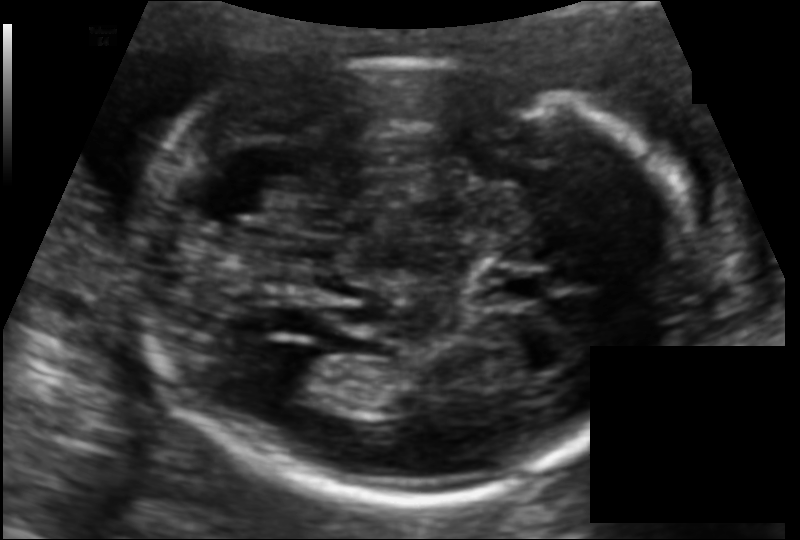
Measure the fetal head circumference shown in this ultrasound image. Image width: 91.9 mm.

Head circumference: 183.6 mm.